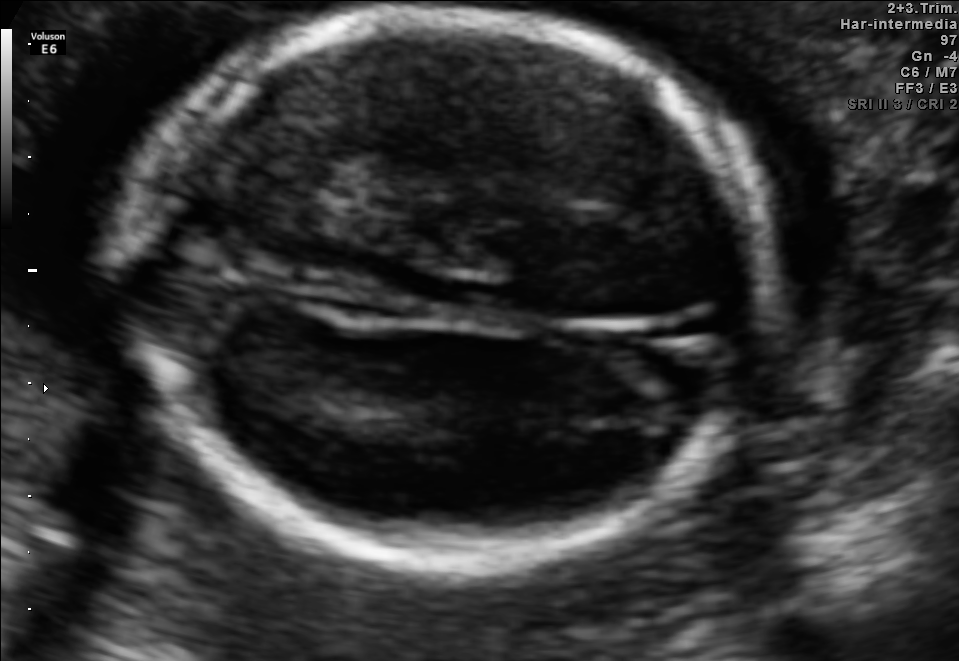
Fetal brain, trans-thalamic plane. Locate the fetal head.

Head: [130,16,763,555]